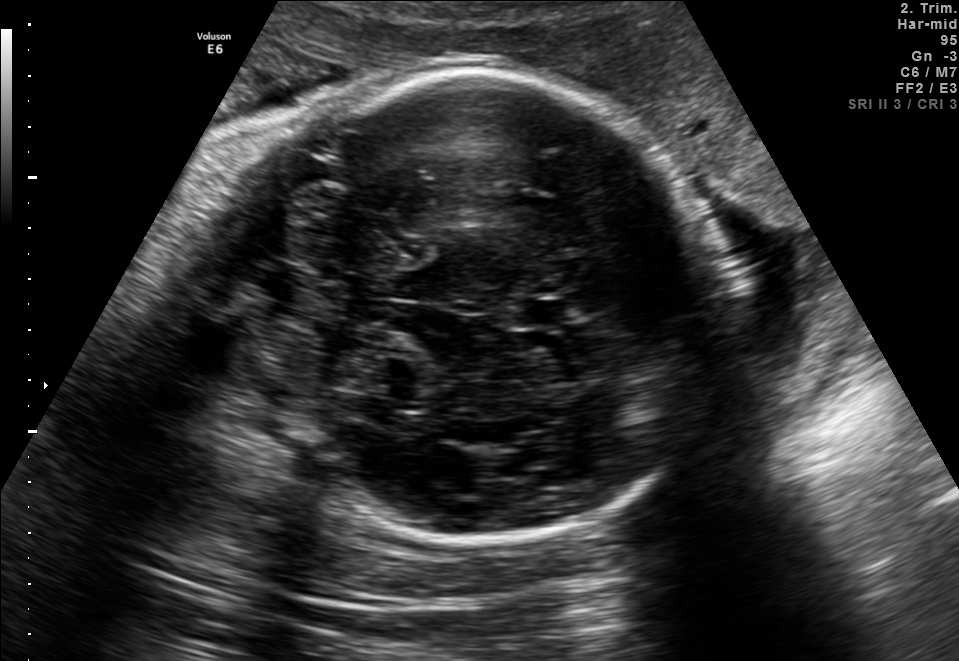
Fetal brain, trans-cerebellum plane. Where is the fetal head?

Head bounding box: [214,68,727,539]